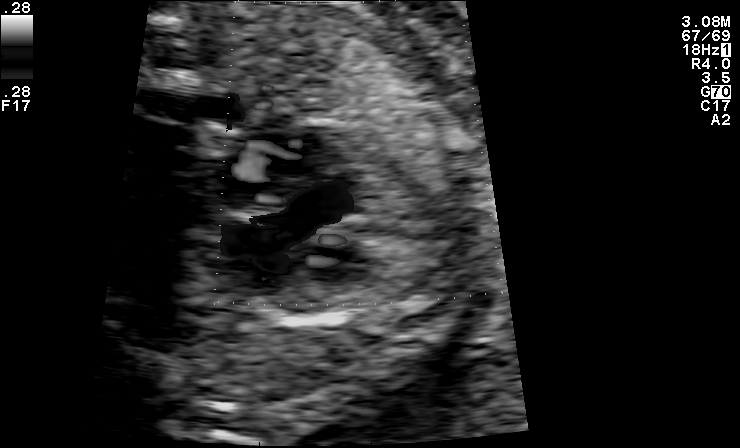
This is a 2D ultrasound frame. Does it show fetal abdomen, fetal brain, fetal femur, fetal thorax, maternal cervix, or other? If it's fetal brain and one of the three standard brain planes (trans-thalamic, trans-cerebellum, trans-ventricular), name which.

Other